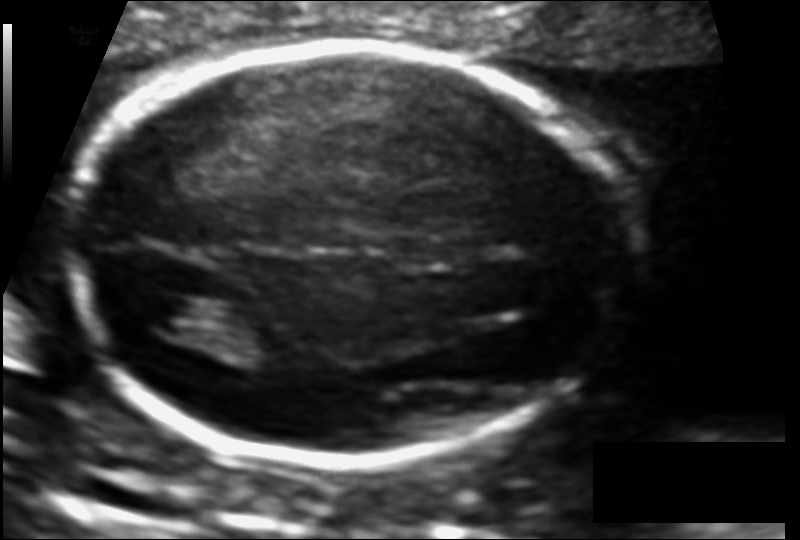
Fetal head ultrasound. Image width: 88.9 mm. Locate the lateral ventricle.

Lateral ventricle: [128,282,214,346]